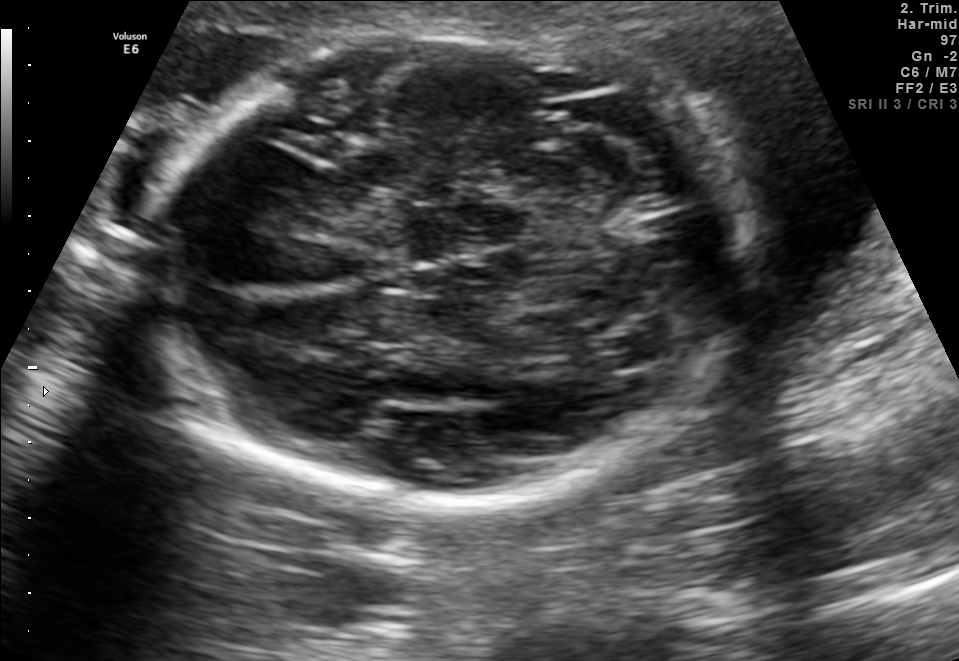
In this fetal brain, trans-thalamic plane, give the bounding box of the fetal head.

[140,31,753,496]